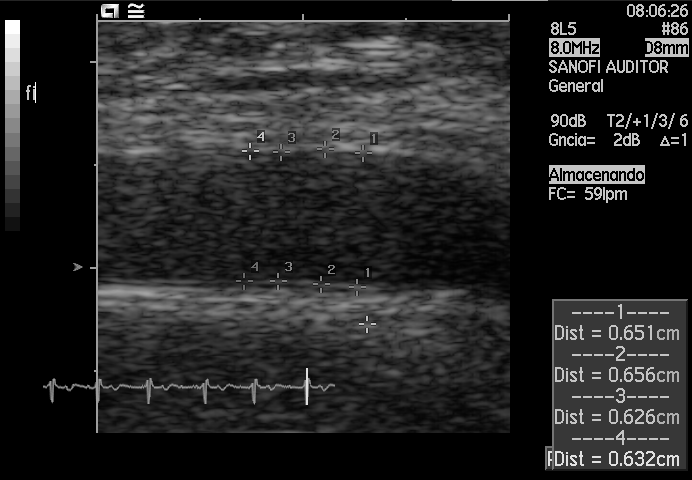
Identify the standard plane in this ultrasound image: fetal abdomen, fetal brain, fetal femur, fetal thorax, maternal cervix, or other. If it's fetal brain and one of the three standard brain planes (trans-thalamic, trans-cerebellum, trans-ventricular), name which.

Other